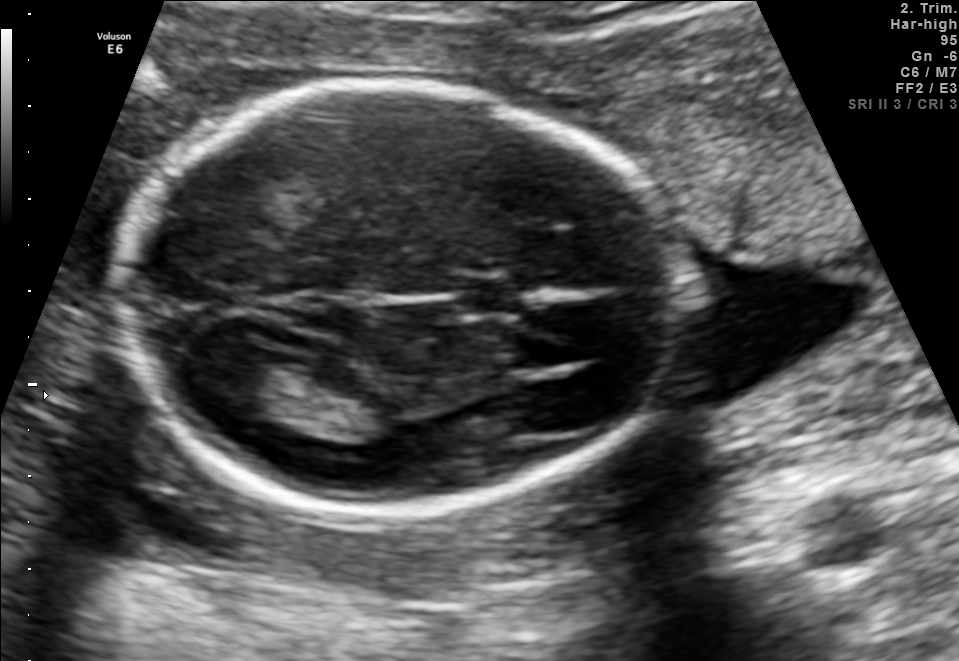
In this fetal brain, trans-thalamic plane, give the bounding box of the lateral ventricle.

[208,363,308,416]